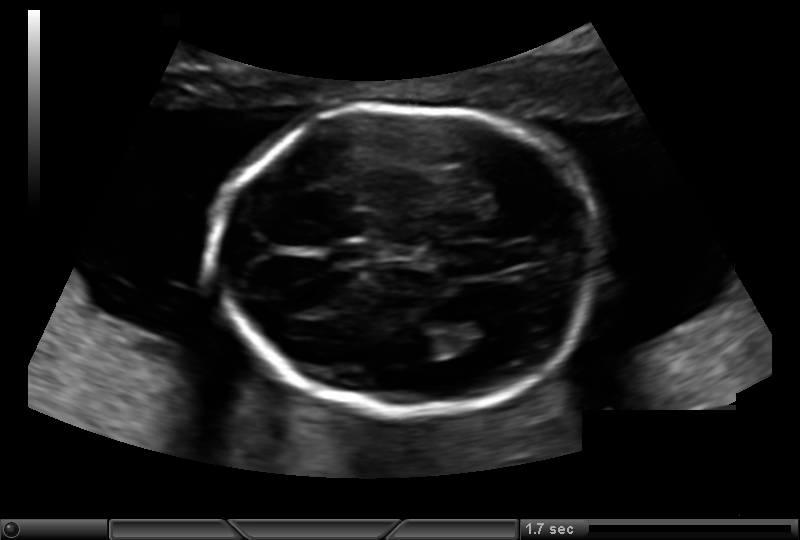
In this fetal head ultrasound, give the bounding box of the fetal head. Image width: 107.7 mm.

[215,106,596,413]